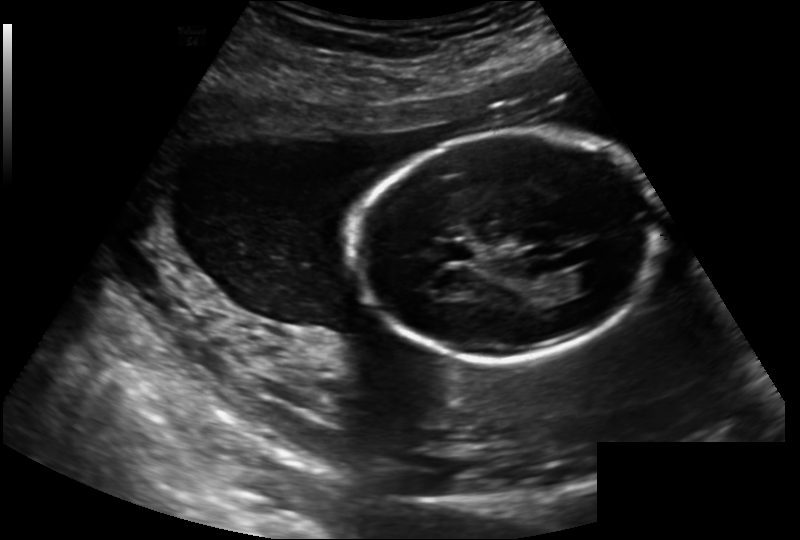
Fetal head ultrasound. Image width: 161.7 mm. Locate the fetal head and, if visible, the cavum septum pellucidum (CSP) and lateral ventricle (LV). Give bounding boxes as [x1,y1,x2,y2].

Head: [354,131,665,359]
CSP: [431,237,475,265]
Lateral ventricle: [559,262,606,298]